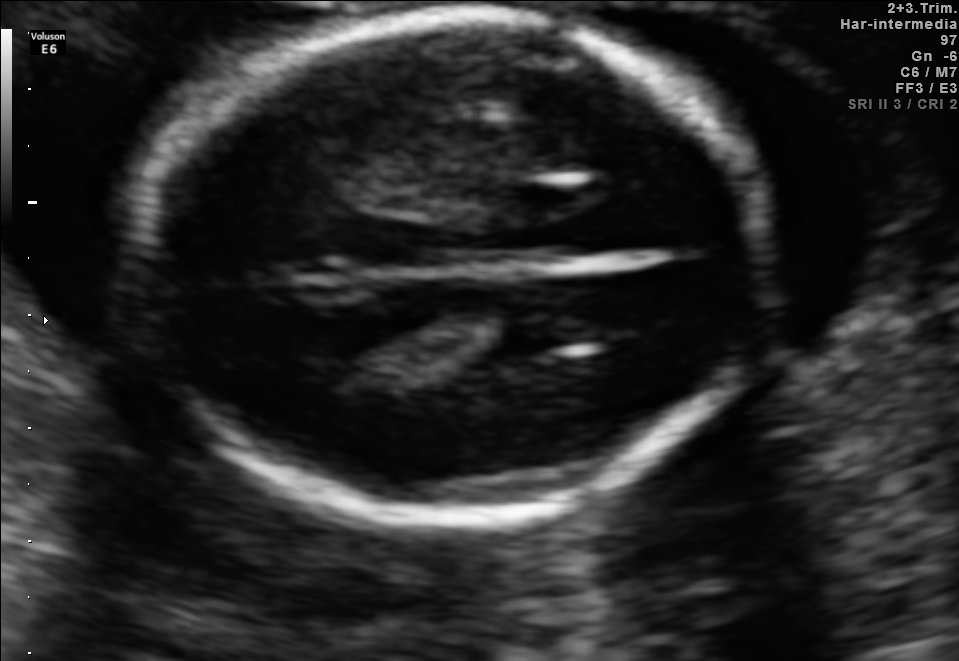
Fetal brain, trans-thalamic plane. Locate the fetal head.

Head: [139,16,768,519]